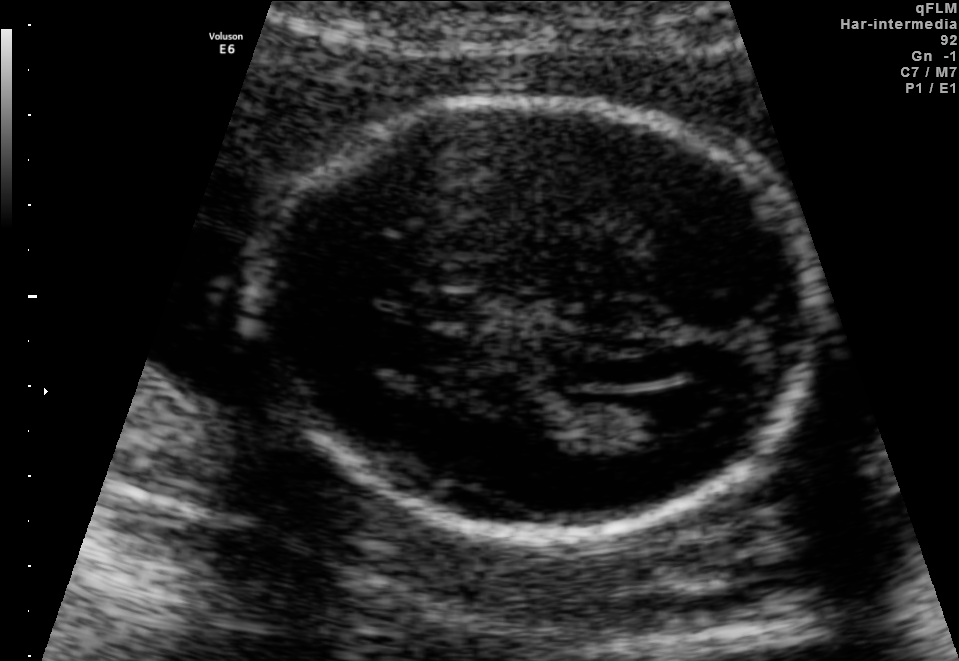
In this fetal brain, trans-ventricular plane, give the bounding box of the cavum septum pellucidum.

[385,283,497,332]